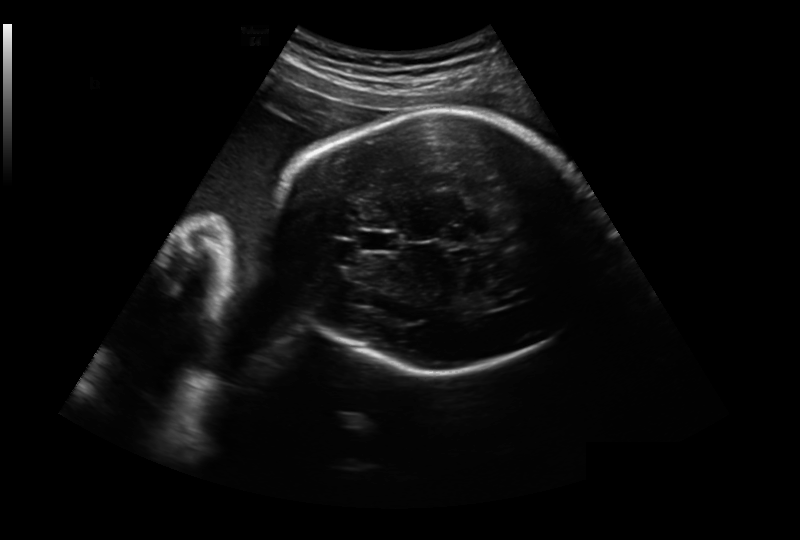
Measure the fetal head circumference shown in this ultrasound image. Image width: 224.7 mm.

Head circumference: 264.6 mm.